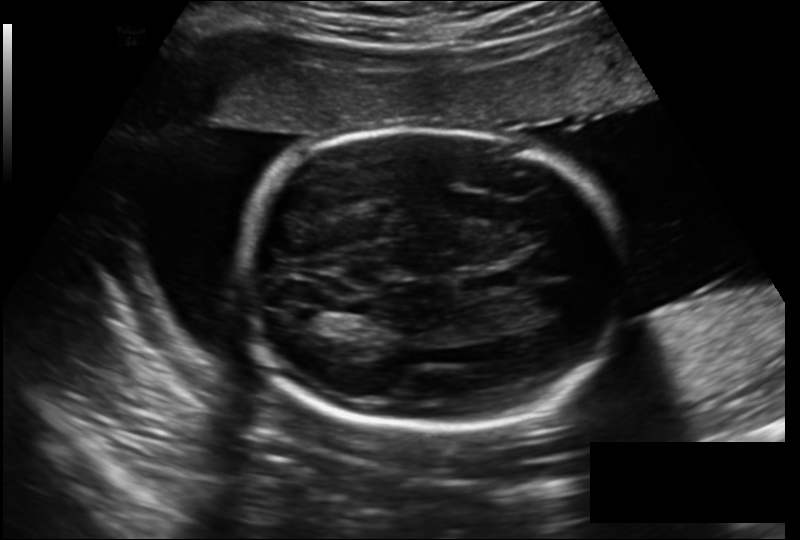
In this fetal head ultrasound, give the bounding box of the fetal head. Image width: 164.7 mm.

[239,128,626,430]